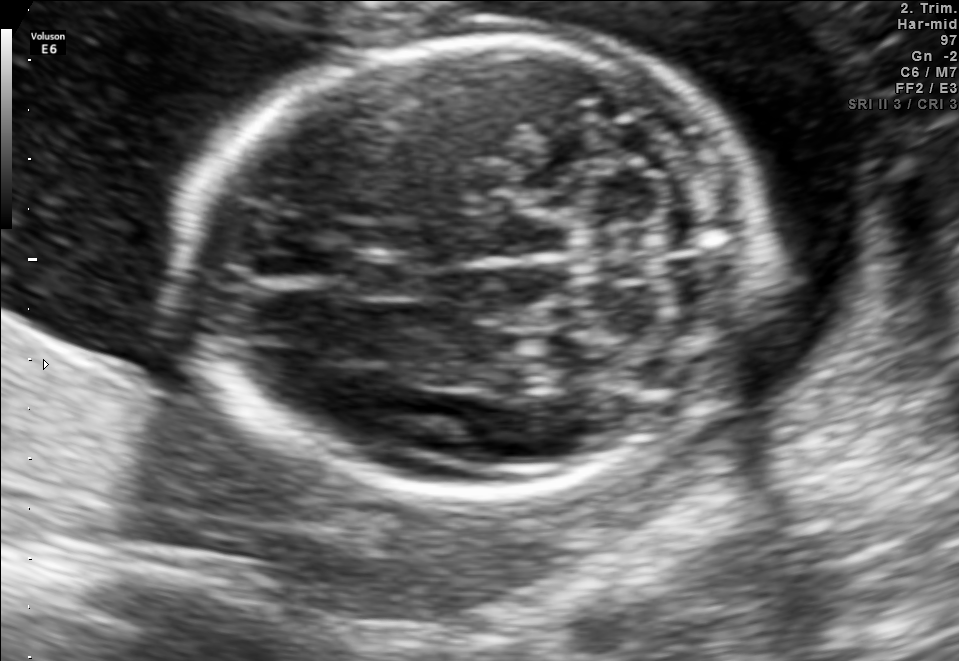
In this fetal brain, trans-cerebellum plane, give bounding boxes for the head outline, cavum septum pellucidum (CSP), and lateral ventricle (LV), where visible.

Head: [180,40,765,497]
CSP: [346,253,420,300]